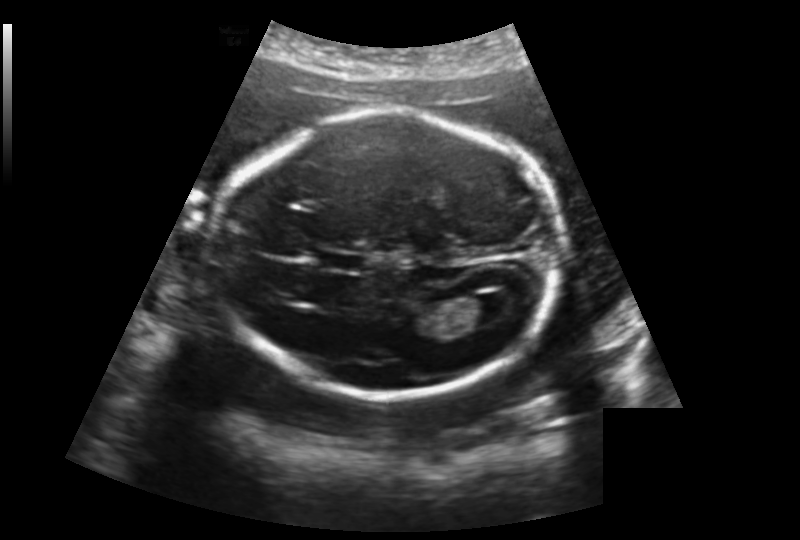
Fetal head ultrasound. Image width: 150.3 mm. Where is the cavum septum pellucidum?

CSP bounding box: [315,248,368,276]